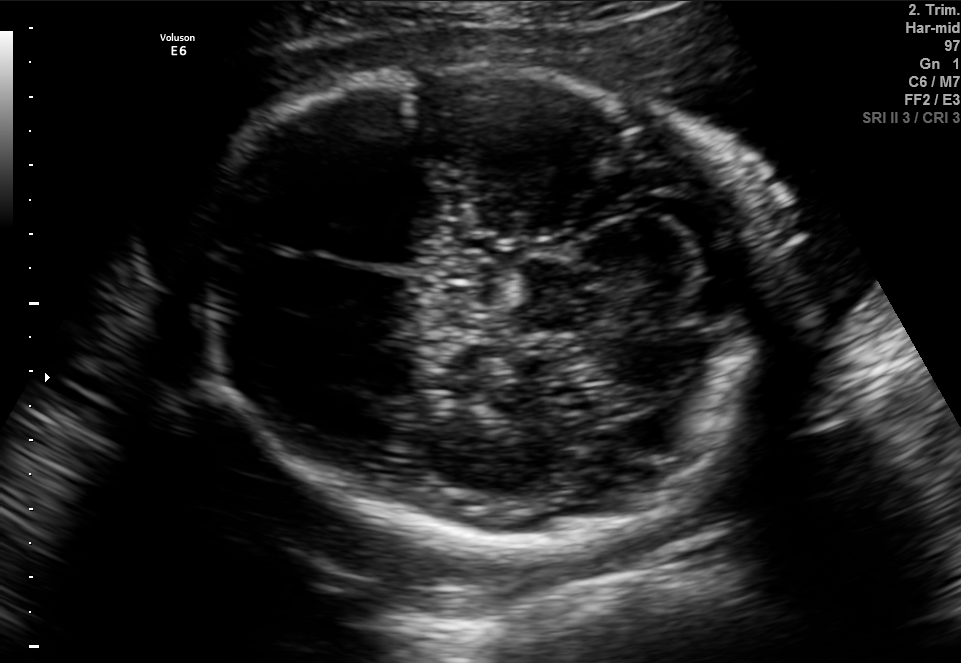
In this fetal brain, trans-cerebellum plane, give bounding boxes for the head outline, cavum septum pellucidum (CSP), and lateral ventricle (LV), where visible.

Head: [191,66,782,547]